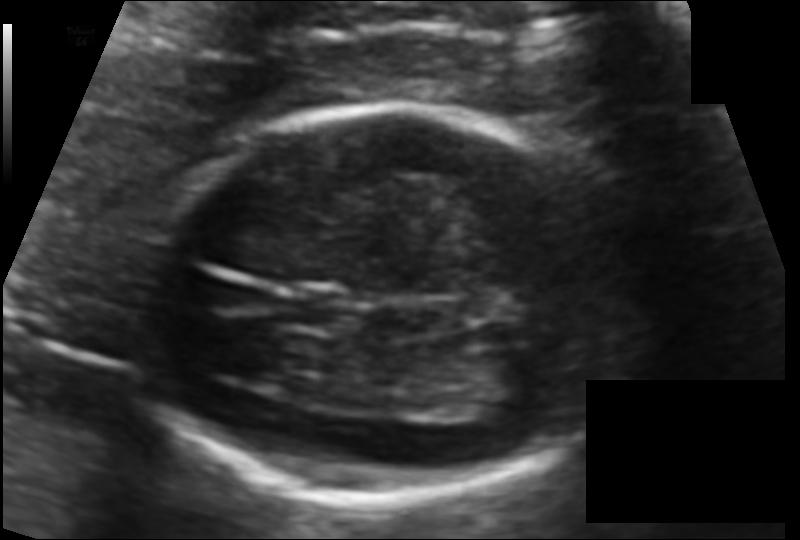
Estimate the fetal head circumference from this 2D ultrasound.

Head circumference: 145.2 mm (image width 80.0 mm).